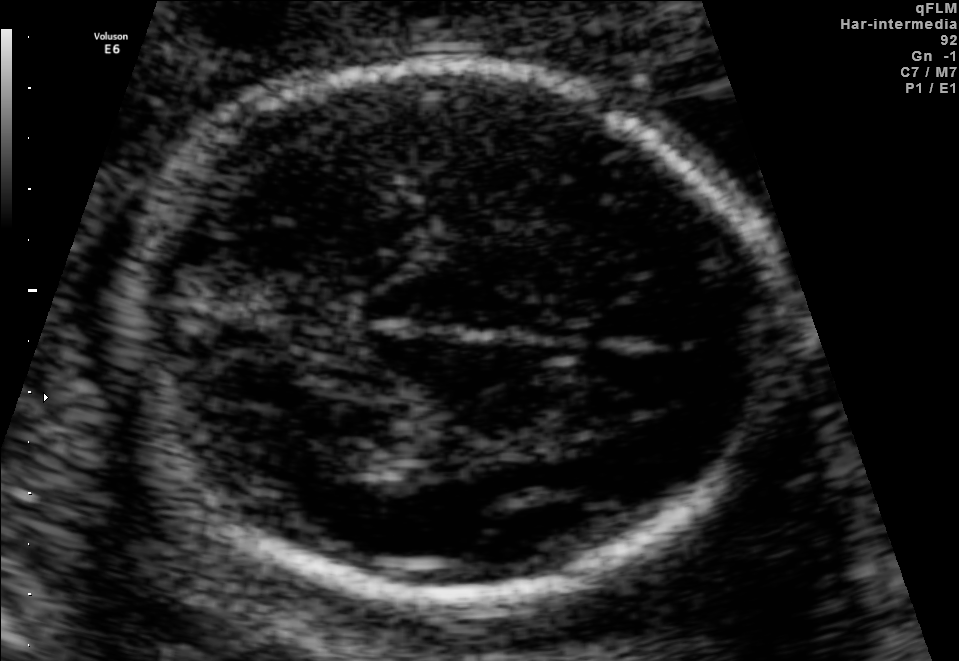
Fetal brain, trans-thalamic plane. Locate the fetal head.

Head: [130,63,789,596]